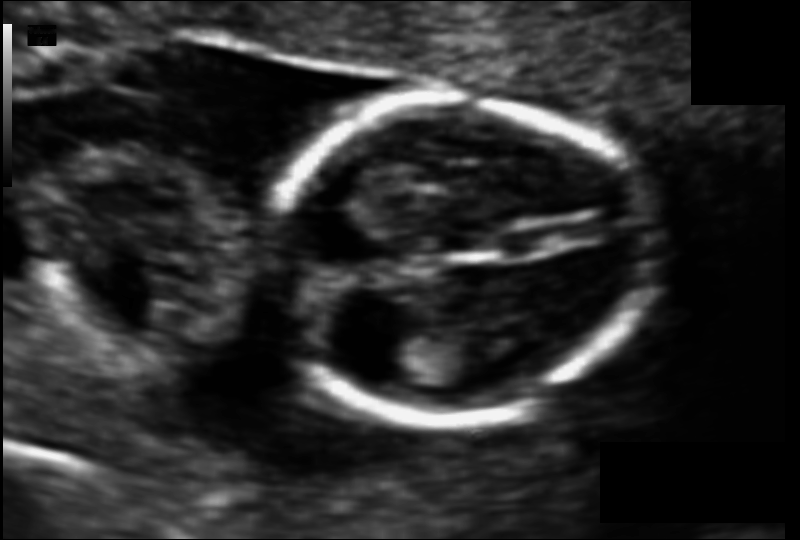
In this fetal head ultrasound, give bounding boxes for the head outline, cavum septum pellucidum (CSP), and lateral ventricle (LV), where visible. Image width: 66.6 mm.

Head: [262,100,655,419]
CSP: [497,224,560,263]
Lateral ventricle: [367,330,432,380]